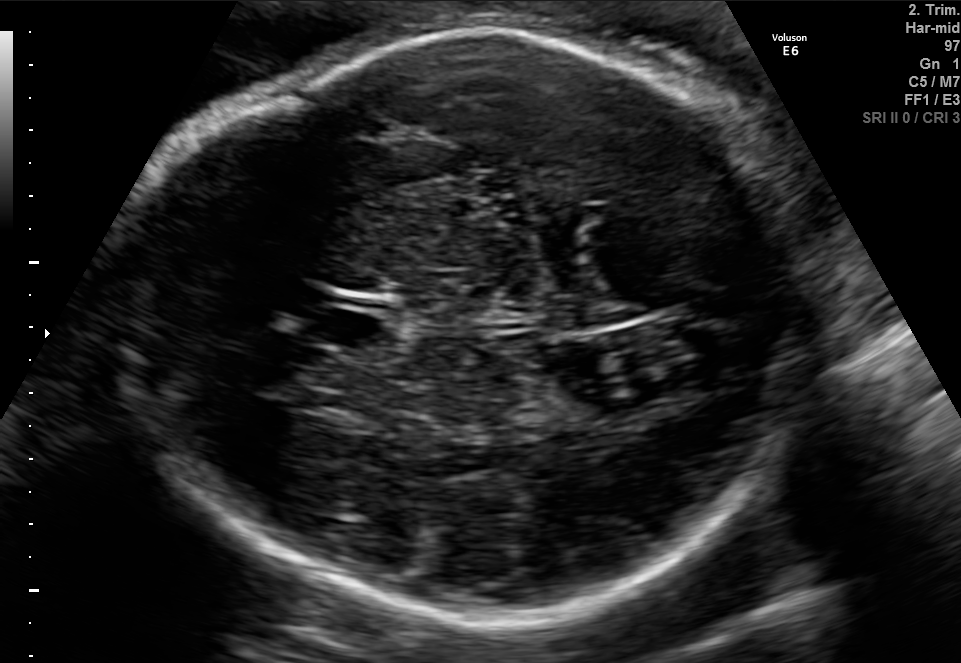
Fetal brain, trans-thalamic plane. Locate the cavum septum pellucidum.

CSP: [303,300,388,354]